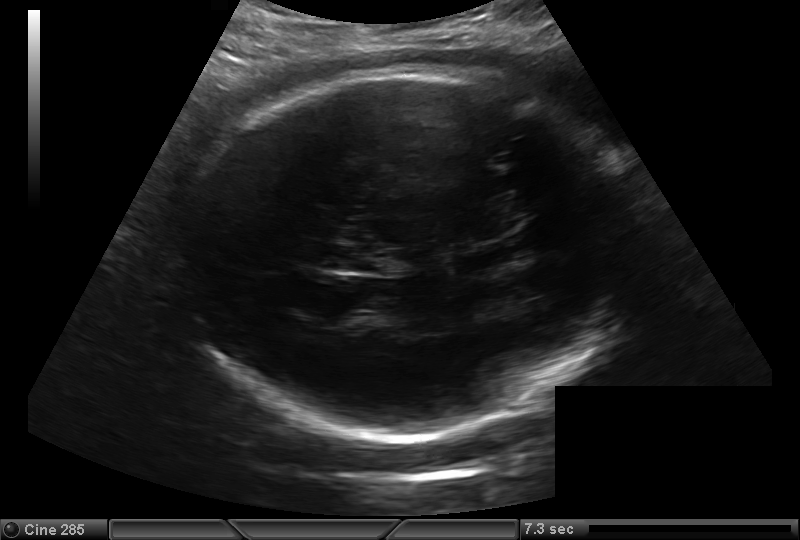
Fetal head ultrasound. Image width: 173.2 mm. Locate the fetal head.

Head: [189,66,631,441]